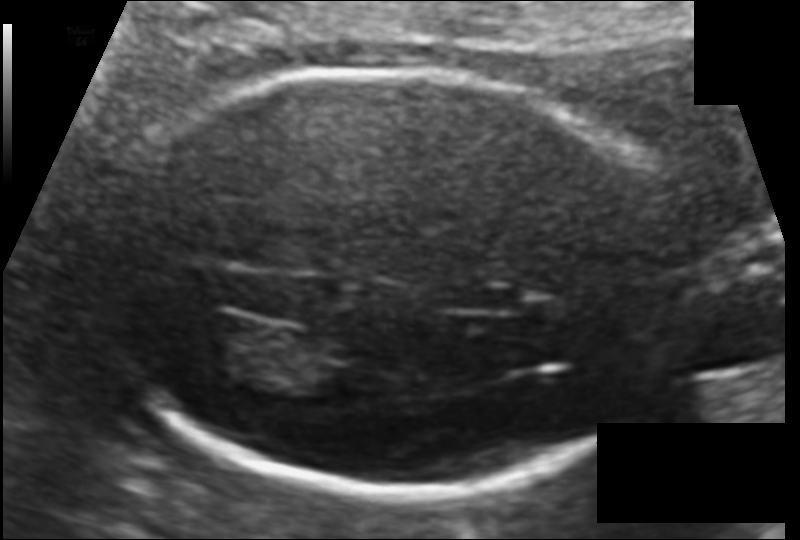
In this fetal head ultrasound, give bounding boxes for the head outline, cavum septum pellucidum (CSP), and lateral ventricle (LV), where visible. Image width: 82.9 mm.

Head: [103,73,687,490]